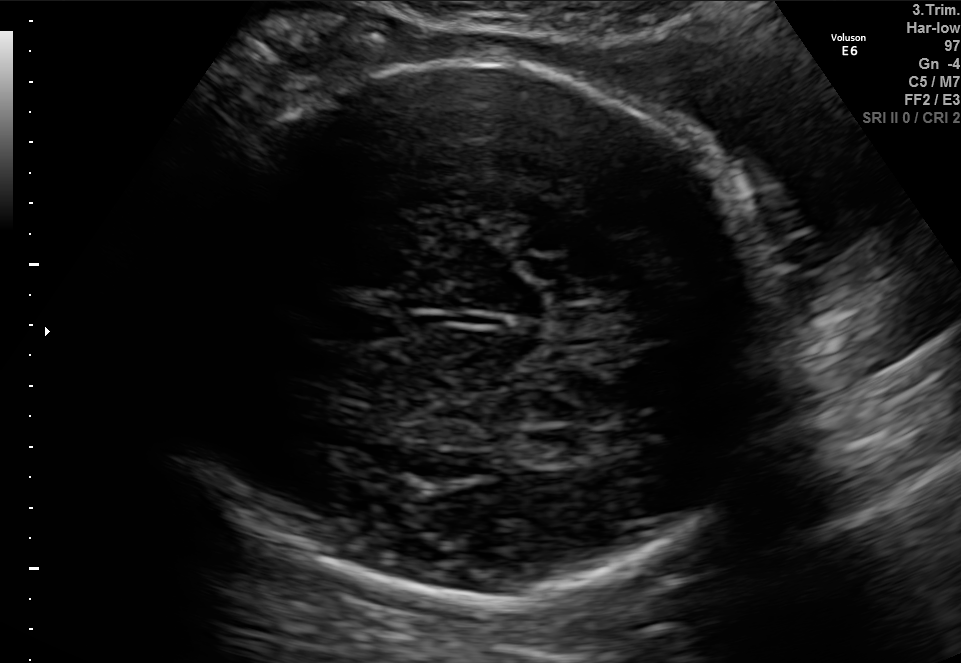
In this fetal brain, trans-thalamic plane, give the bounding box of the lateral ventricle.

[505,424,586,470]